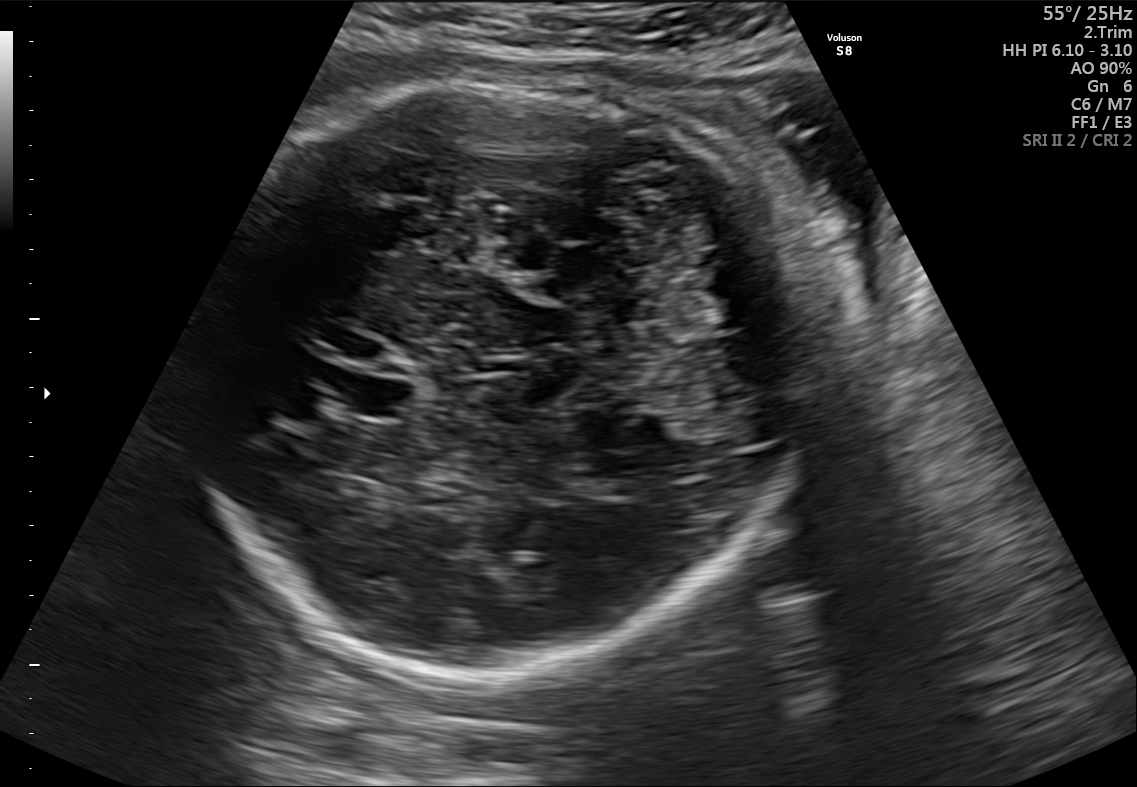
Which standard ultrasound plane is shown: fetal abdomen, fetal brain, fetal femur, fetal thorax, maternal cervix, or other? If it's fetal brain and one of the three standard brain planes (trans-thalamic, trans-cerebellum, trans-ventricular), name which.

Fetal brain (trans-cerebellum plane)